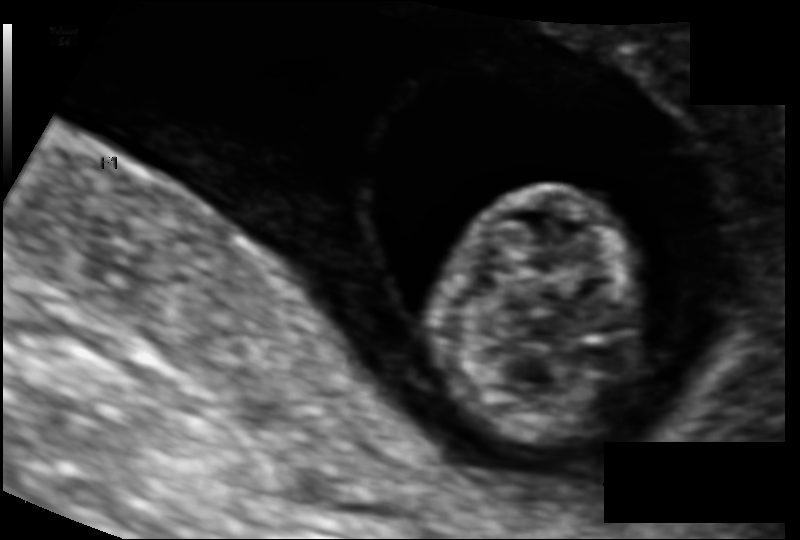
Estimate the fetal head circumference from this 2D ultrasound.

Head circumference: 70.0 mm (image width 75.4 mm).